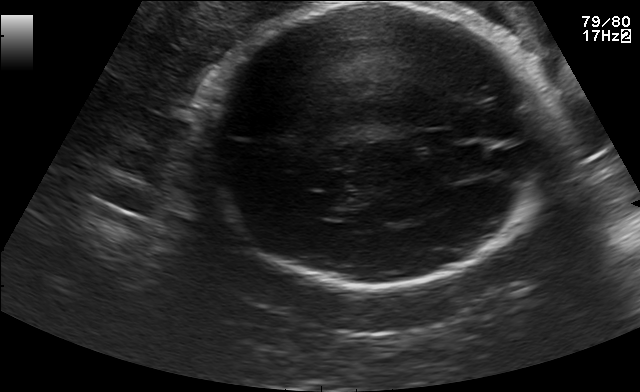
Identify the standard plane in this ultrasound image: fetal abdomen, fetal brain, fetal femur, fetal thorax, maternal cervix, or other. If it's fetal brain and one of the three standard brain planes (trans-thalamic, trans-cerebellum, trans-ventricular), name which.

Fetal brain (trans-thalamic plane)